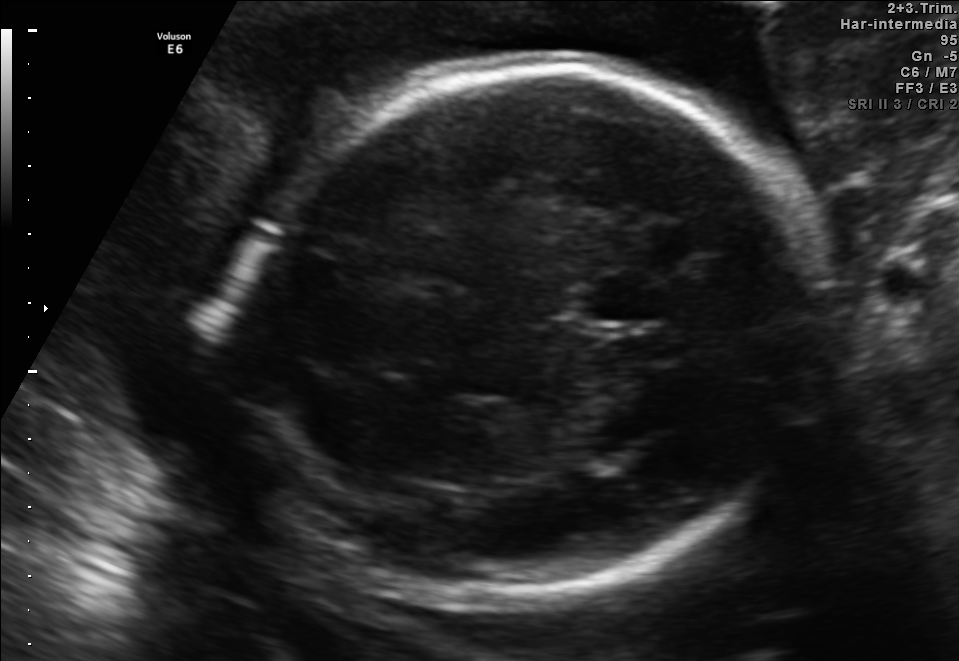
Classify this ultrasound image as one of these — fetal abdomen, fetal brain, fetal femur, fetal thorax, maternal cervix, or other. If it's fetal brain and one of the three standard brain planes (trans-thalamic, trans-cerebellum, trans-ventricular), name which.

Fetal brain (trans-thalamic plane)